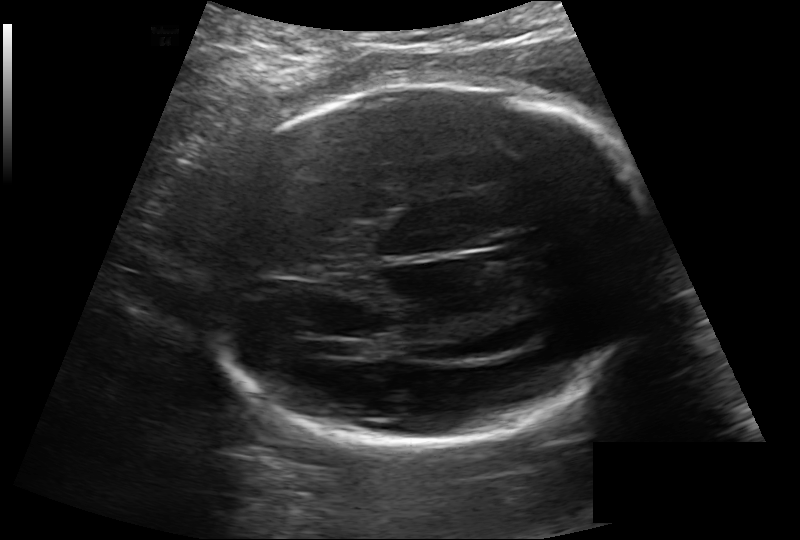
Fetal head ultrasound. Image width: 151.0 mm. Locate the fetal head.

Head: [206,85,654,445]